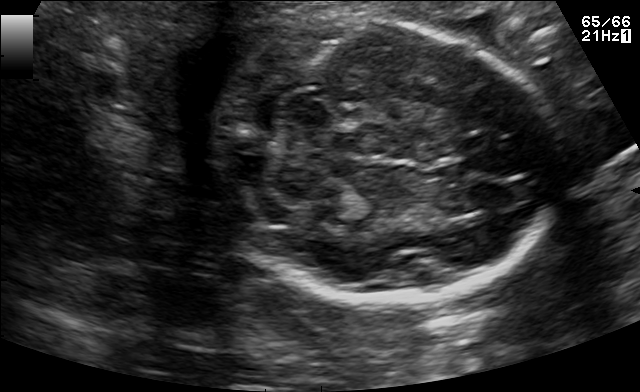
In this fetal brain, trans-cerebellum plane, give bounding boxes for the head outline, cavum septum pellucidum (CSP), and lateral ventricle (LV), where visible.

Head: [203,20,561,302]